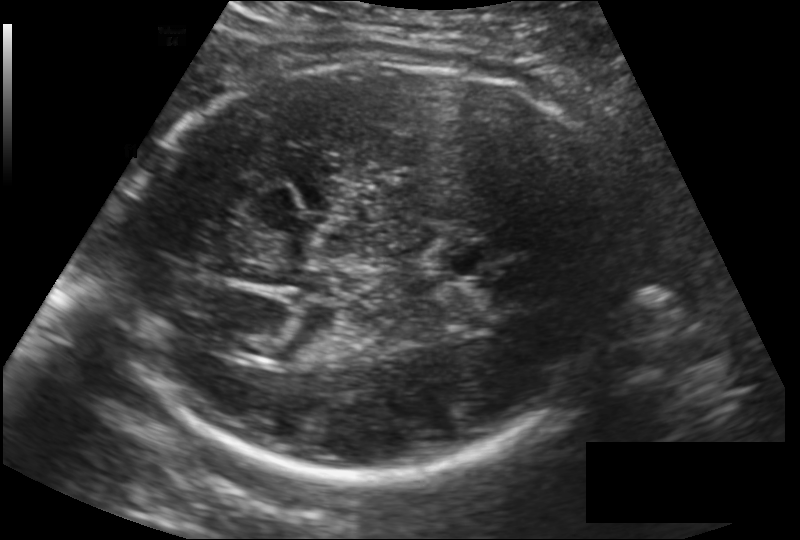
Fetal head ultrasound. Image width: 148.6 mm. Locate the cavum septum pellucidum.

CSP: [438,240,506,279]